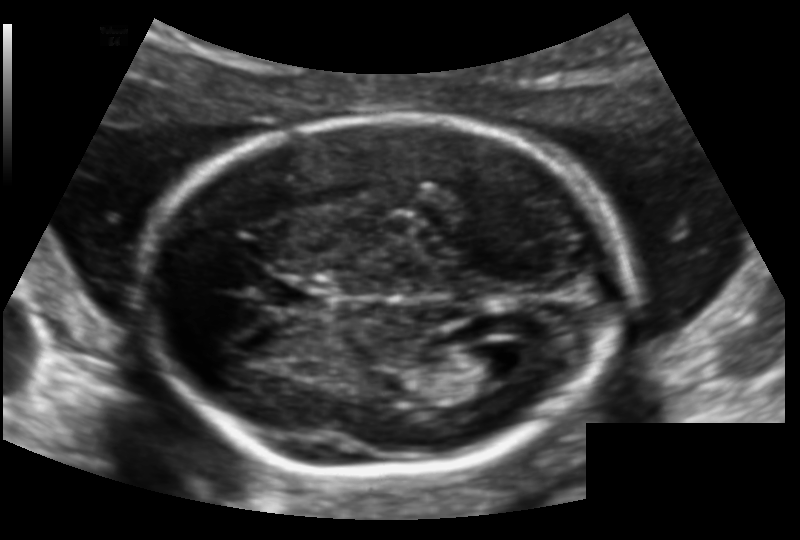
In this fetal head ultrasound, give the bounding box of the lateral ventricle. Image width: 102.0 mm.

[452,337,520,390]